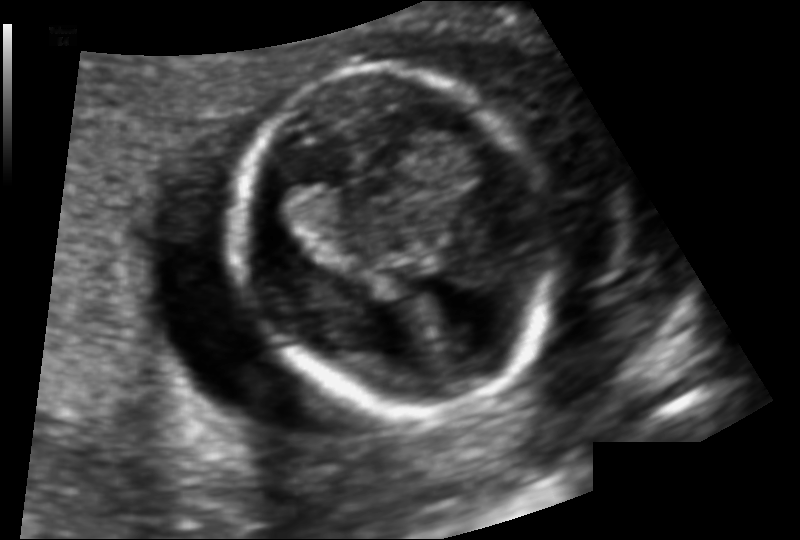
In this fetal head ultrasound, give the bounding box of the fetal head. Image width: 85.7 mm.

[234,63,546,410]